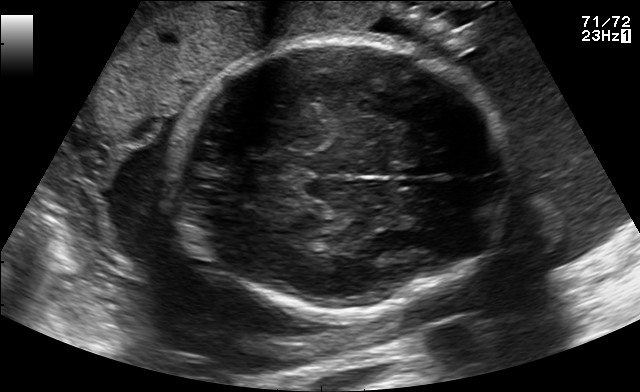
Which standard ultrasound plane is shown: fetal abdomen, fetal brain, fetal femur, fetal thorax, maternal cervix, or other? If it's fetal brain and one of the three standard brain planes (trans-thalamic, trans-cerebellum, trans-ventricular), name which.

Fetal brain (trans-thalamic plane)